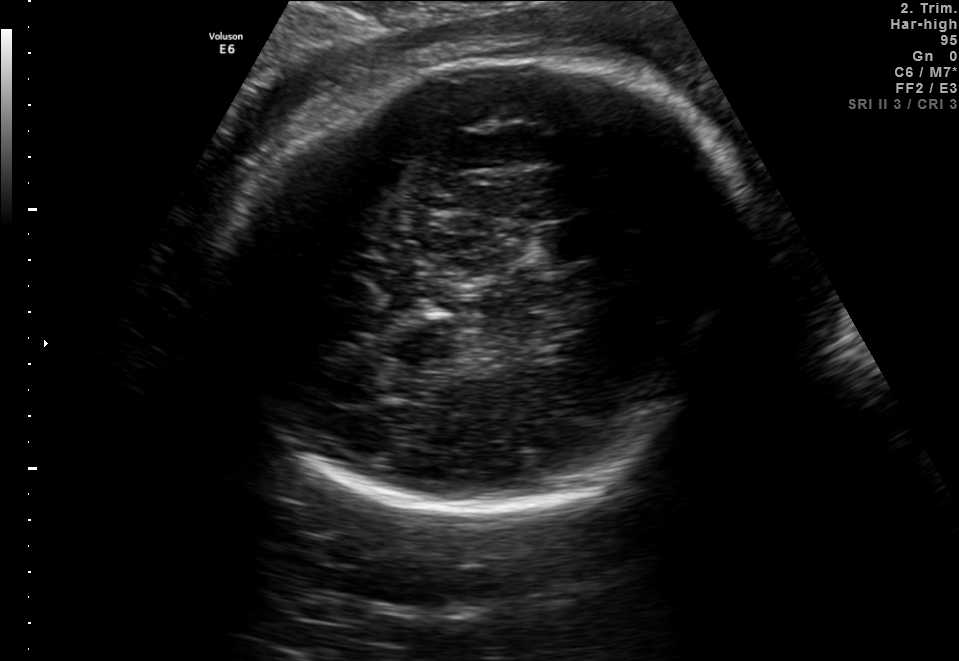
Fetal brain, trans-thalamic plane. Locate the cavum septum pellucidum.

CSP: [536,214,603,268]